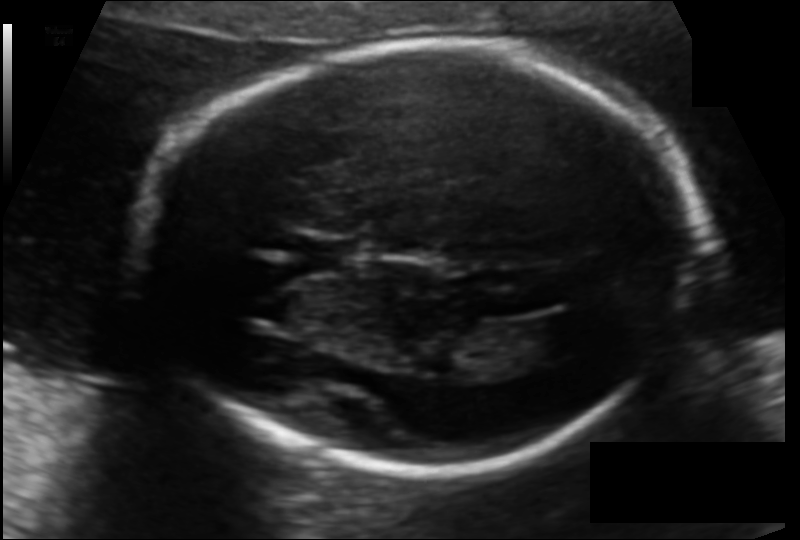
In this fetal head ultrasound, give the bounding box of the fetal head. Image width: 97.4 mm.

[142,46,697,470]